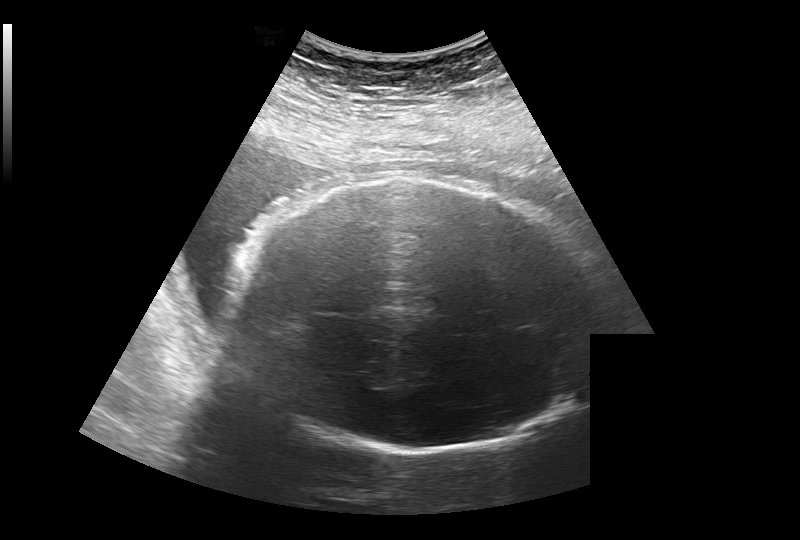
What is the fetal head circumference? Image width is 246.2 mm.

315.0 mm